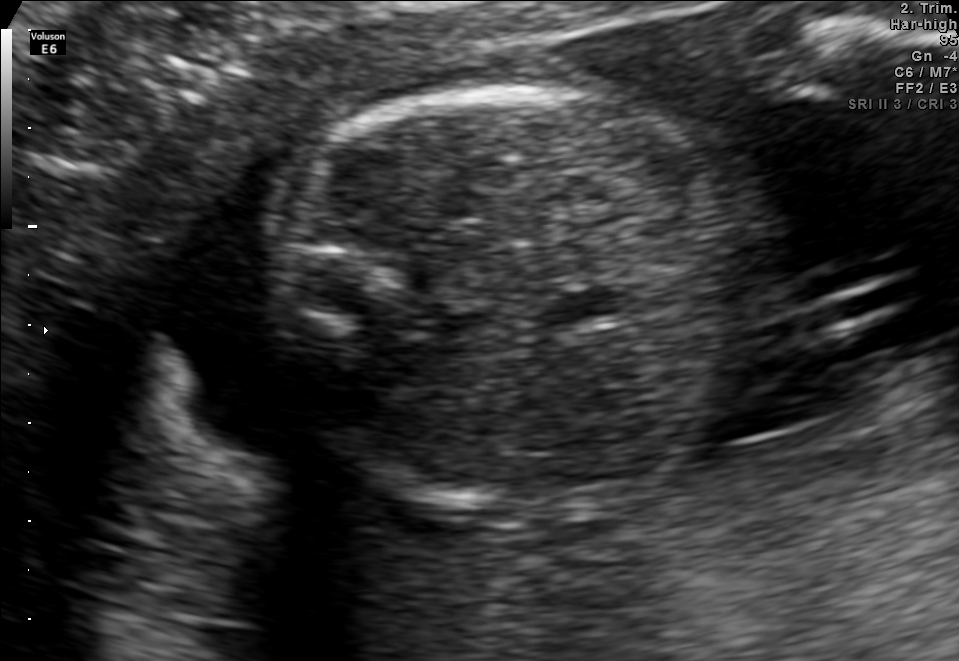
Which standard ultrasound plane is shown: fetal abdomen, fetal brain, fetal femur, fetal thorax, maternal cervix, or other? If it's fetal brain and one of the three standard brain planes (trans-thalamic, trans-cerebellum, trans-ventricular), name which.

Fetal abdomen